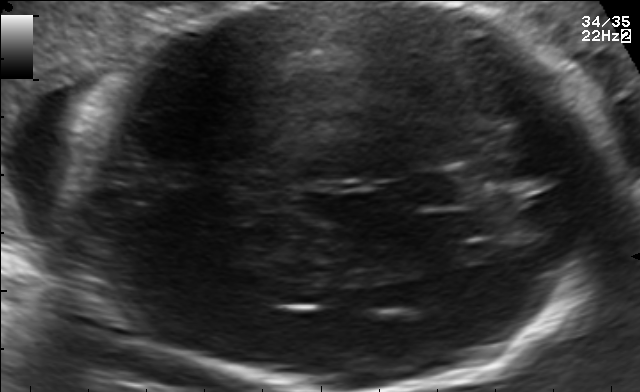
Fetal brain, trans-thalamic plane. Where is the fetal head?

Head bounding box: [65,3,622,390]